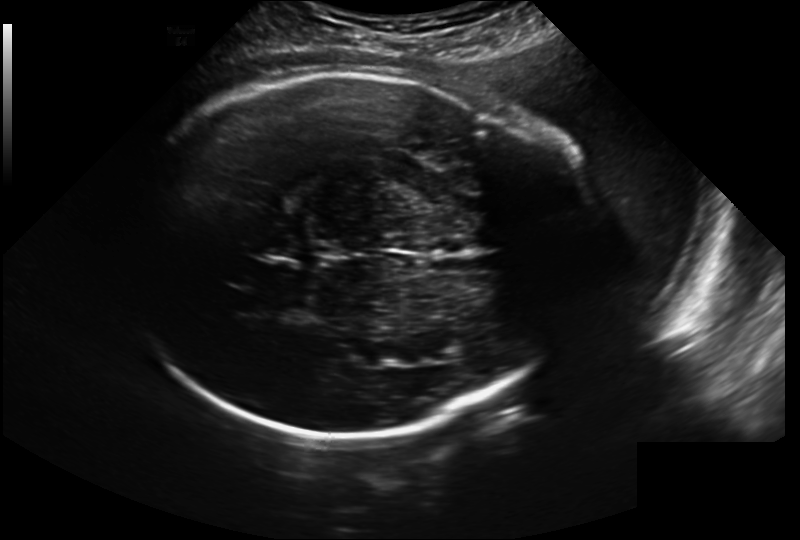
Fetal head ultrasound. Image width: 192.7 mm. Give [x1,y1,x2,y2] bounding boxes for each visible structure among: fetal head, CSP, LV.

Head: [129,73,554,438]